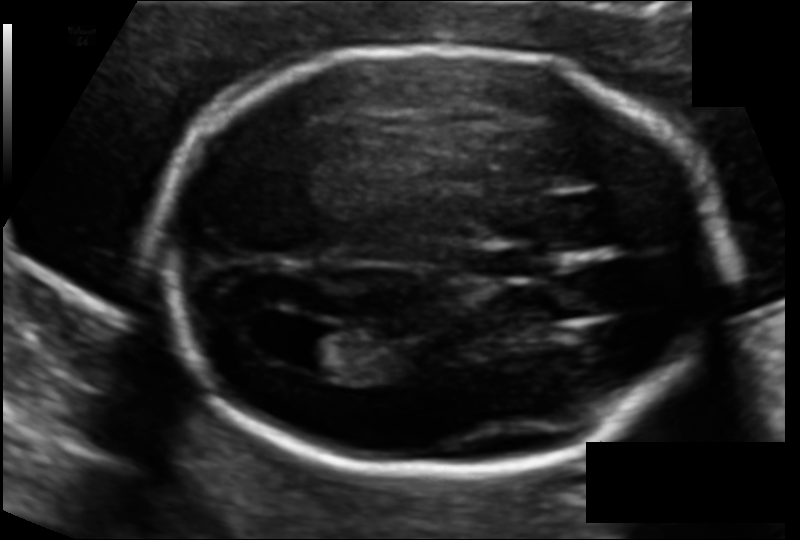
In this fetal head ultrasound, give bounding boxes for the head outline, cavum septum pellucidum (CSP), and lateral ventricle (LV), where visible. Image width: 89.4 mm.

Head: [164,48,724,469]
CSP: [467,247,539,280]
Lateral ventricle: [291,320,371,384]